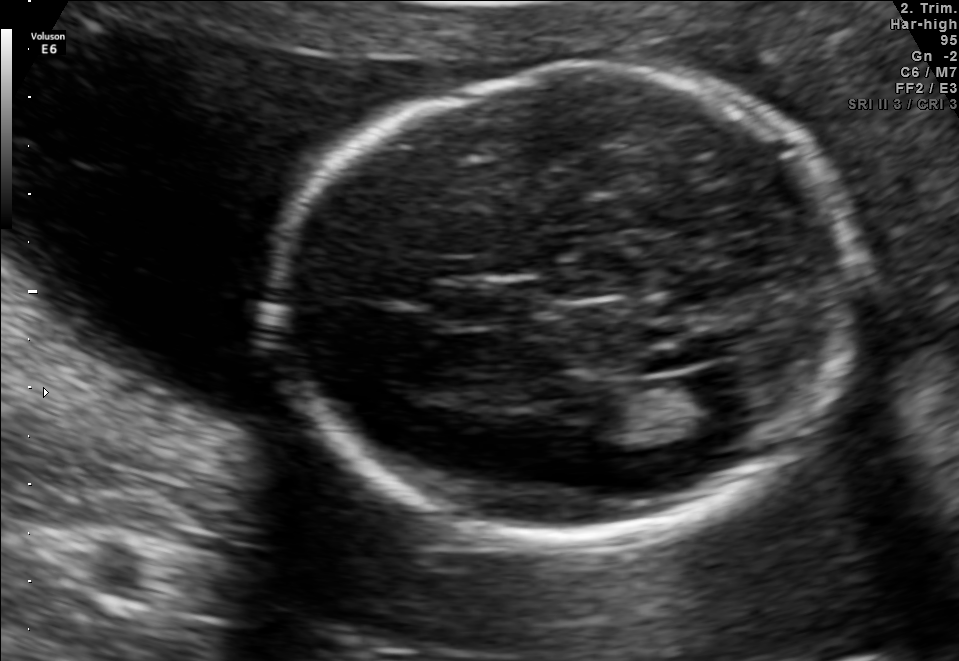
In this fetal brain, trans-ventricular plane, give the bounding box of the cavum septum pellucidum.

[437,285,534,323]